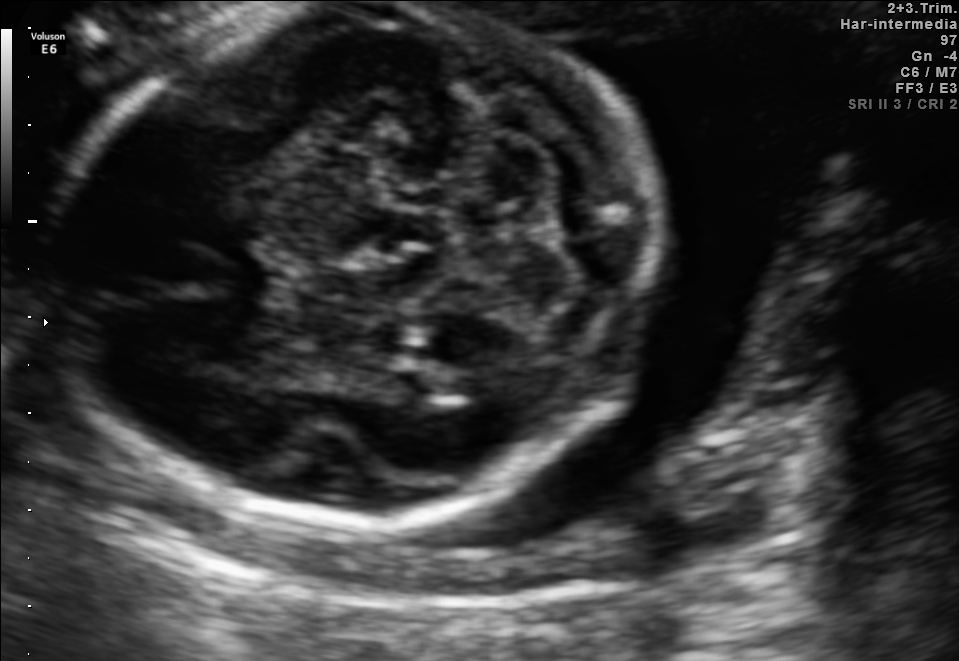
Fetal brain, trans-cerebellum plane. Locate the fetal head.

Head: [51,4,656,525]